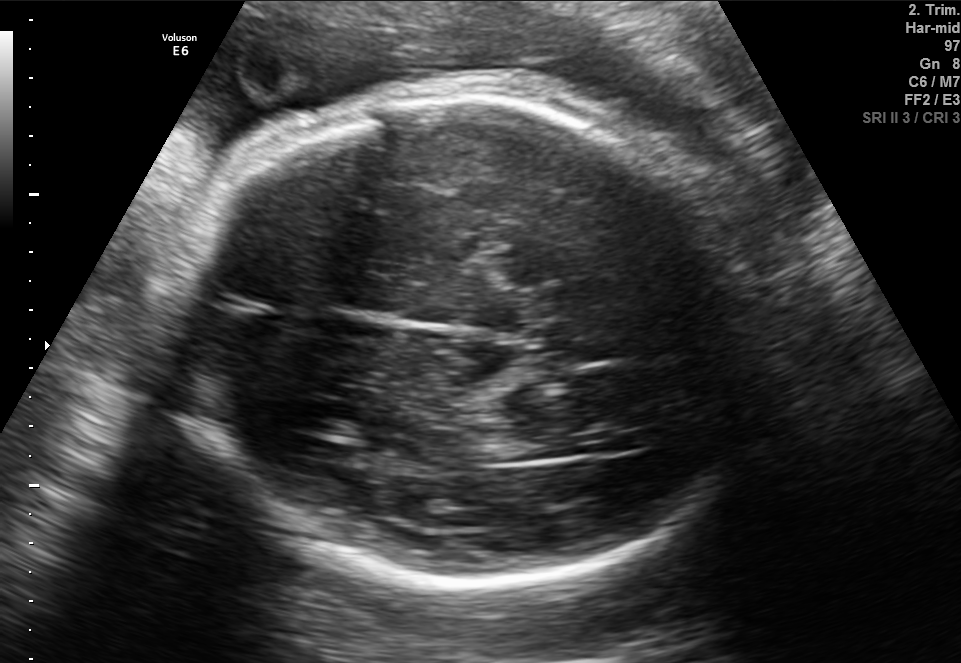
In this fetal brain, trans-thalamic plane, give the bounding box of the fetal head.

[191,103,766,588]